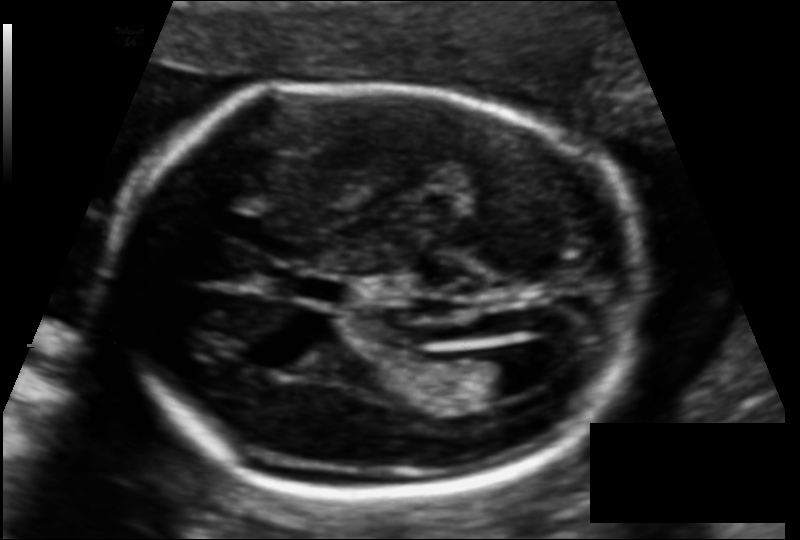
Fetal head ultrasound. Image width: 92.4 mm. Locate the lateral ventricle.

Lateral ventricle: [451,347,537,406]